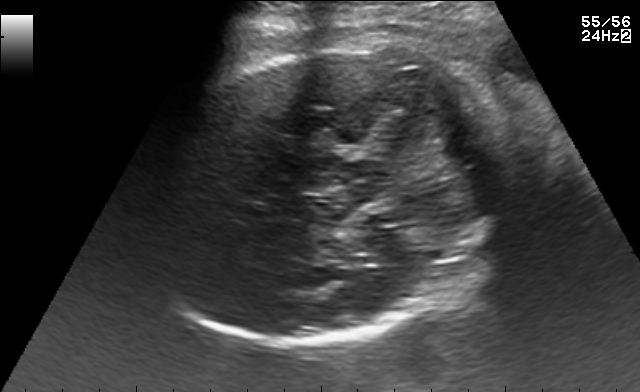
Fetal brain, trans-cerebellum plane. Locate the fetal head.

Head: [153,46,499,344]